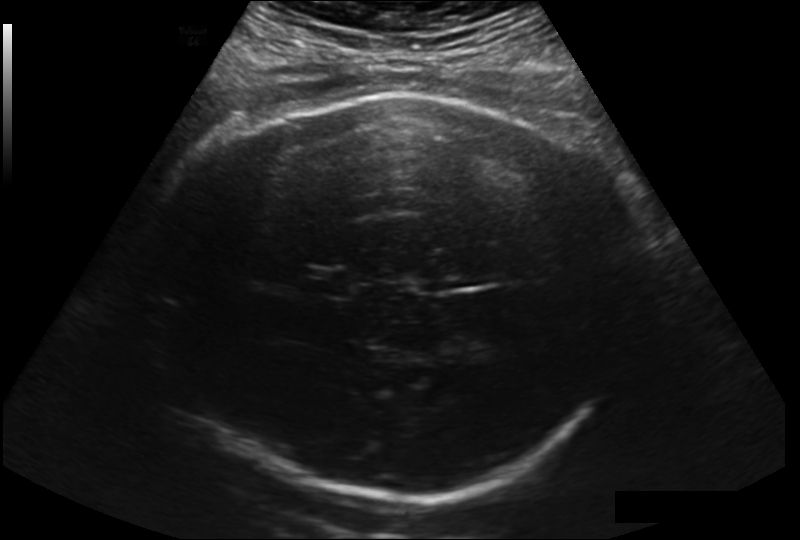
Estimate the fetal head circumference from this 2D ultrasound. Image width: 179.8 mm.

Head circumference: 327.6 mm.